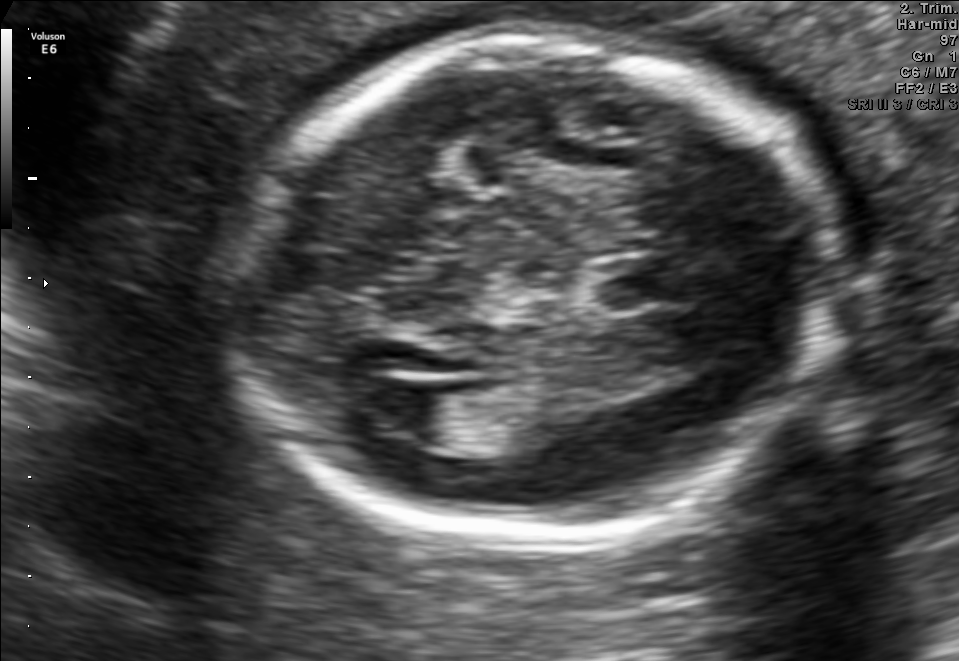
Fetal brain, trans-ventricular plane. Locate the lateral ventricle.

Lateral ventricle: [363,374,449,441]